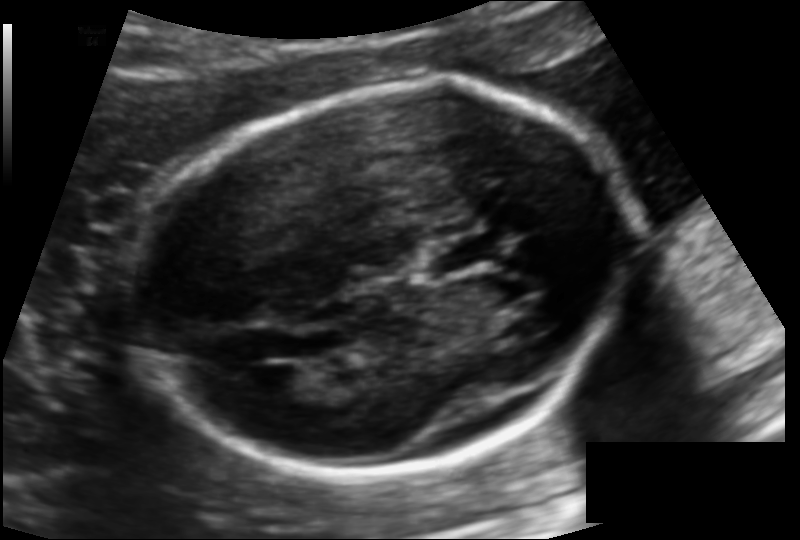
From this fetal ultrasound, estimate the head circumference (image width 99.2 mm).

Head circumference: 176.3 mm.